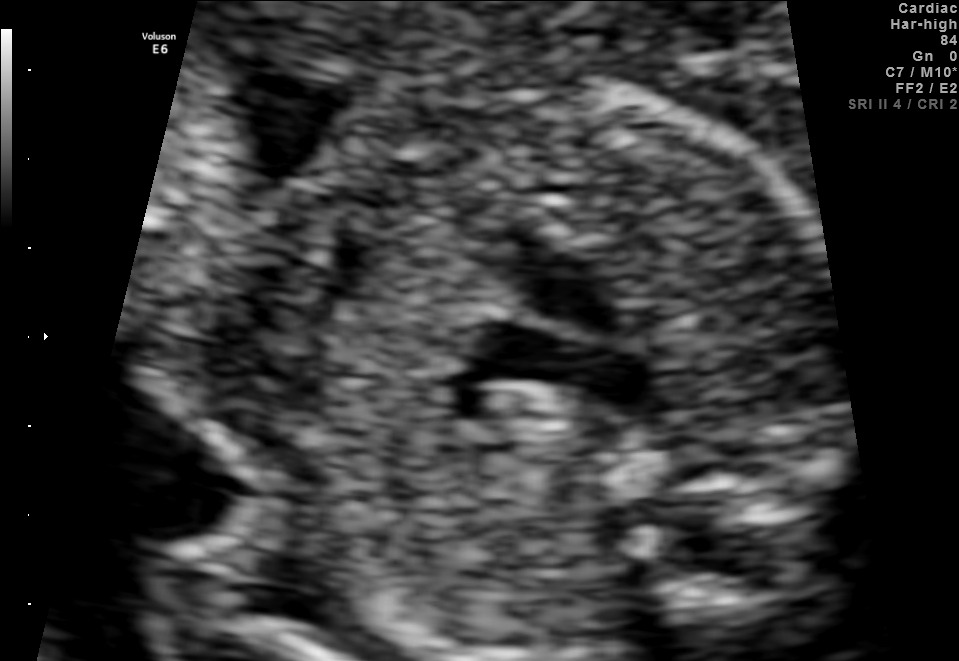
Classify this ultrasound image as one of these — fetal abdomen, fetal brain, fetal femur, fetal thorax, maternal cervix, or other. If it's fetal brain and one of the three standard brain planes (trans-thalamic, trans-cerebellum, trans-ventricular), name which.

Other